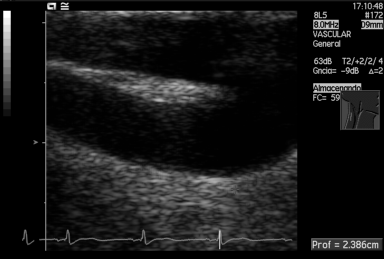
Identify the standard plane in this ultrasound image: fetal abdomen, fetal brain, fetal femur, fetal thorax, maternal cervix, or other. If it's fetal brain and one of the three standard brain planes (trans-thalamic, trans-cerebellum, trans-ventricular), name which.

Other